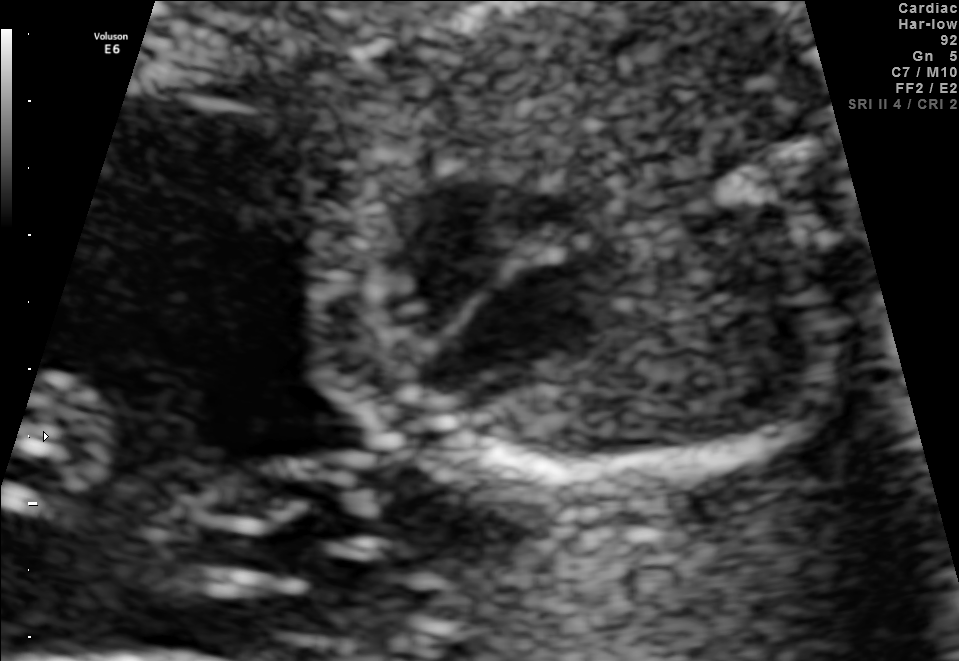
Which standard ultrasound plane is shown: fetal abdomen, fetal brain, fetal femur, fetal thorax, maternal cervix, or other? If it's fetal brain and one of the three standard brain planes (trans-thalamic, trans-cerebellum, trans-ventricular), name which.

Fetal thorax